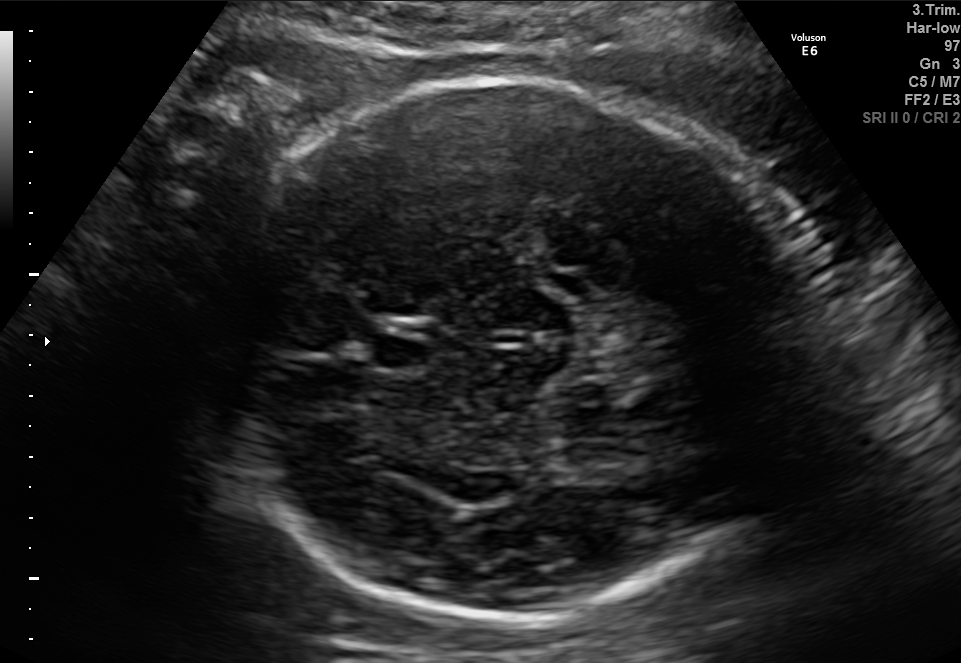
Fetal brain, trans-thalamic plane. Where is the fetal head?

Head bounding box: [192,76,809,619]